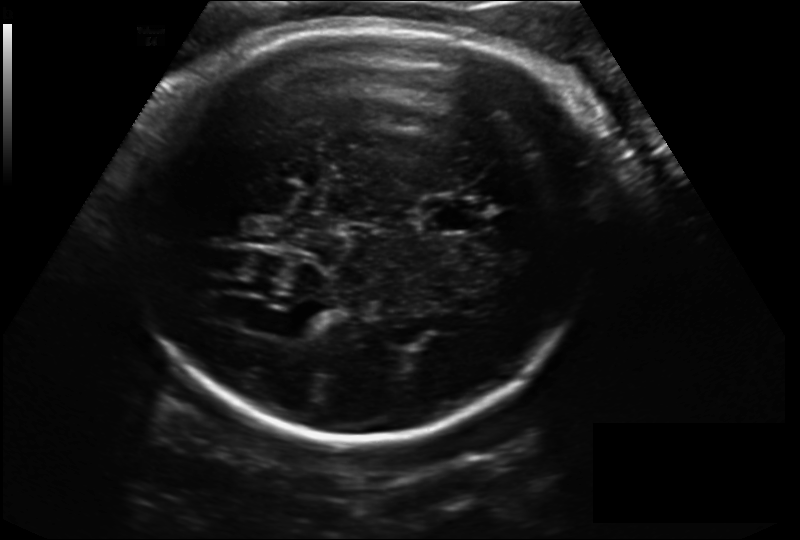
Estimate the fetal head circumference from this 2D ultrasound.

Head circumference: 282.8 mm (image width 158.7 mm).